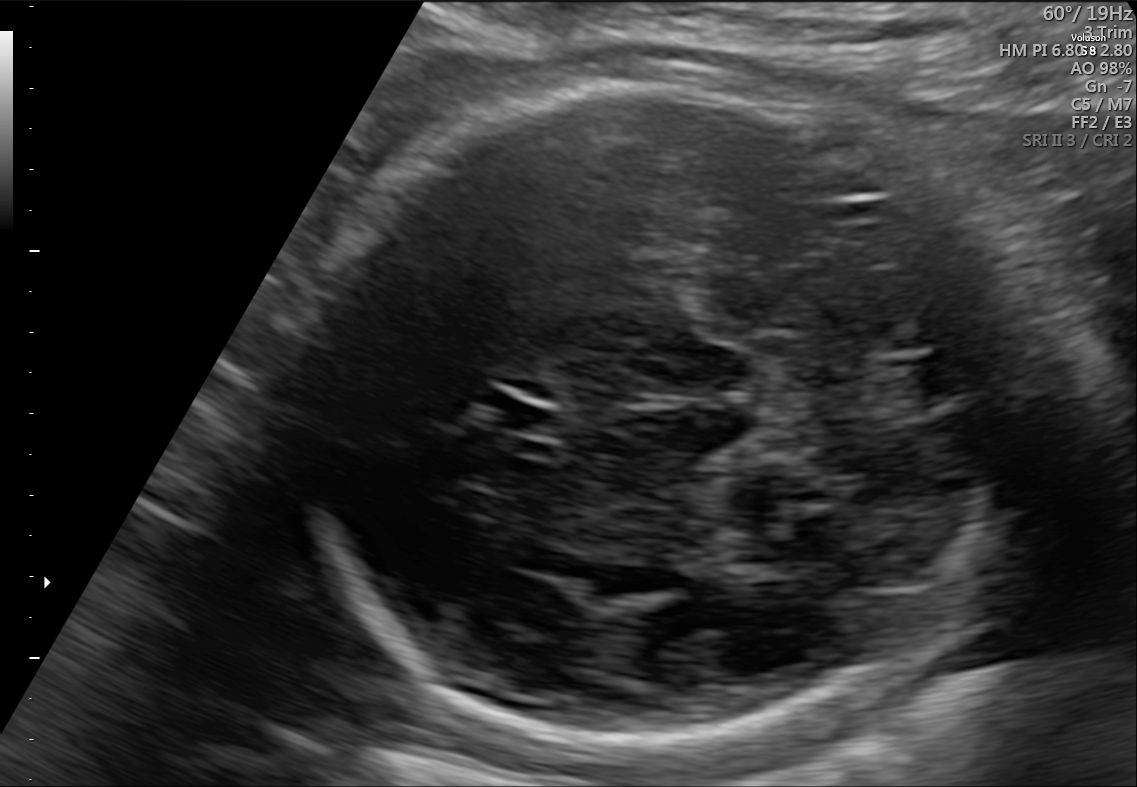
This is a 2D ultrasound frame. Does it show fetal abdomen, fetal brain, fetal femur, fetal thorax, maternal cervix, or other? If it's fetal brain and one of the three standard brain planes (trans-thalamic, trans-cerebellum, trans-ventricular), name which.

Fetal brain (trans-cerebellum plane)